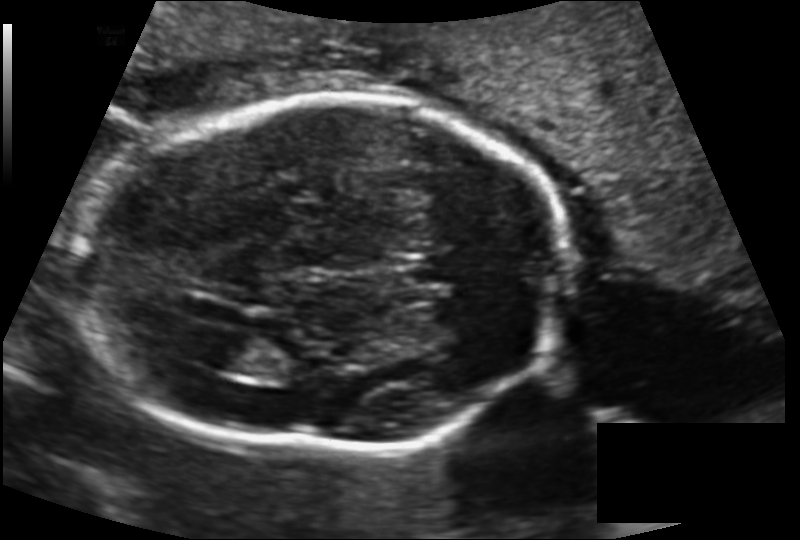
Fetal head ultrasound. Image width: 114.0 mm. Where is the fetal head?

Head bounding box: [78,96,572,452]